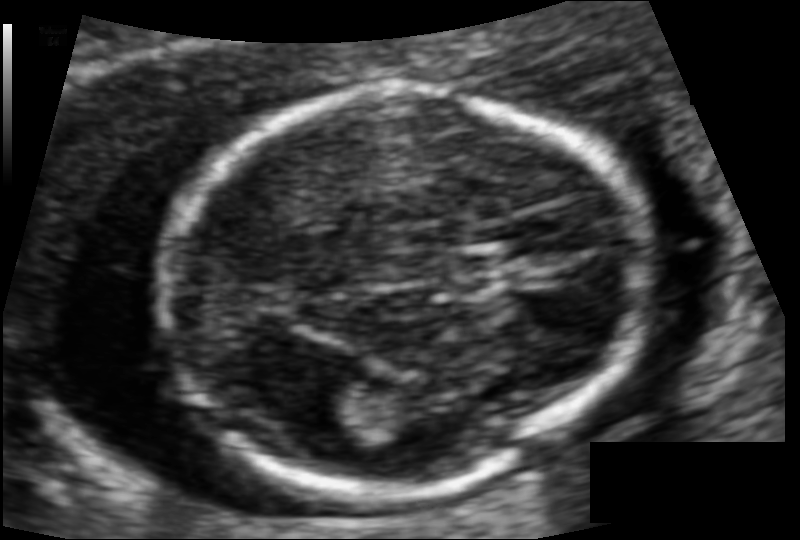
Fetal head ultrasound. Image width: 66.5 mm. Give [x1,y1,x2,y2] bounding boxes for each visible structure among: fetal head, CSP, LV.

Head: [164,87,637,493]